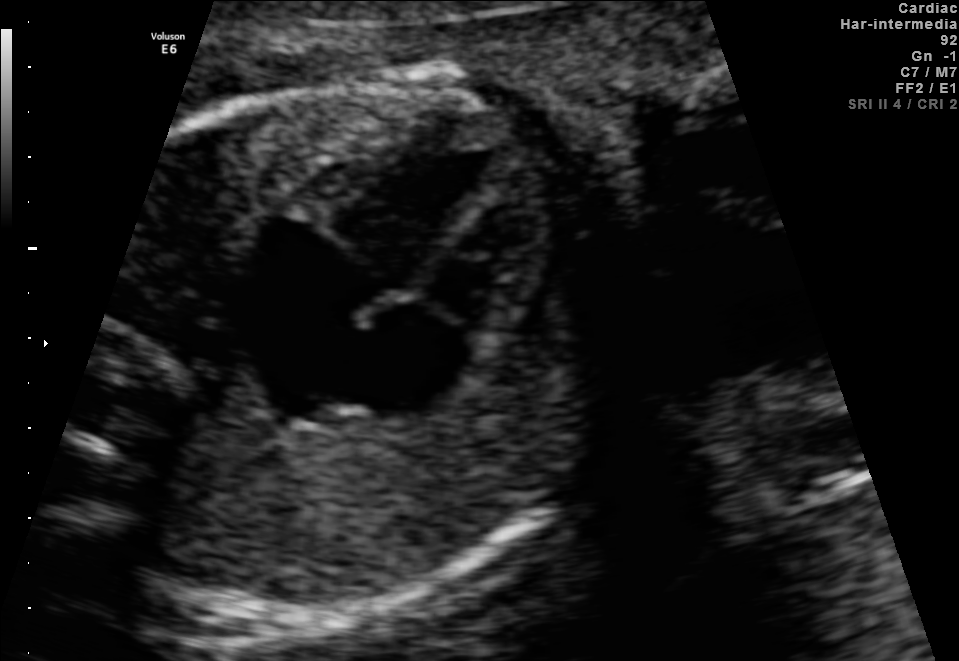
This is a 2D ultrasound frame. Does it show fetal abdomen, fetal brain, fetal femur, fetal thorax, maternal cervix, or other? If it's fetal brain and one of the three standard brain planes (trans-thalamic, trans-cerebellum, trans-ventricular), name which.

Fetal thorax